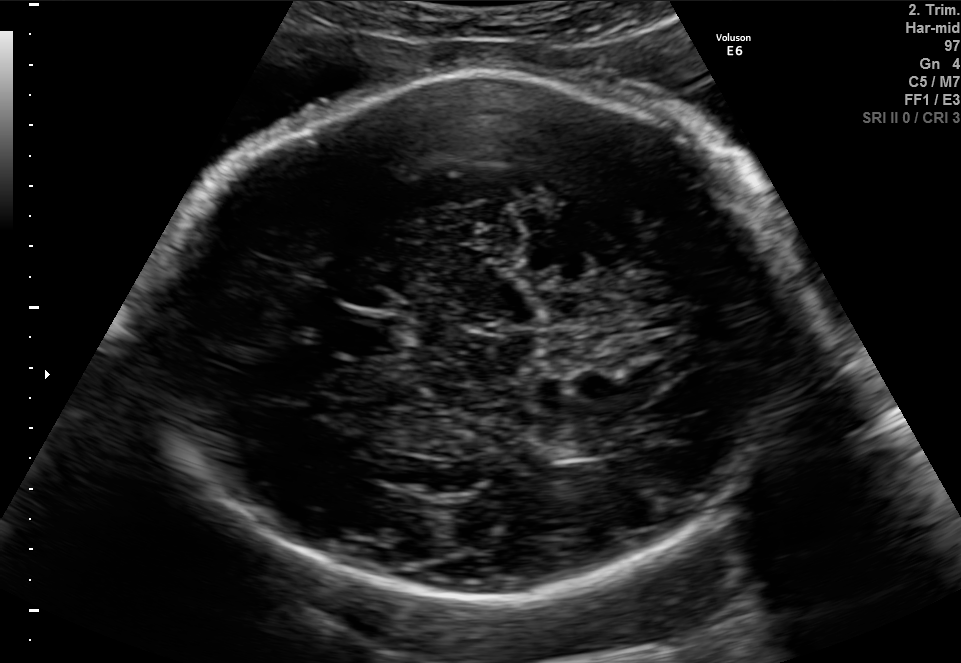
This is a 2D ultrasound frame. Does it show fetal abdomen, fetal brain, fetal femur, fetal thorax, maternal cervix, or other? If it's fetal brain and one of the three standard brain planes (trans-thalamic, trans-cerebellum, trans-ventricular), name which.

Fetal brain (trans-thalamic plane)